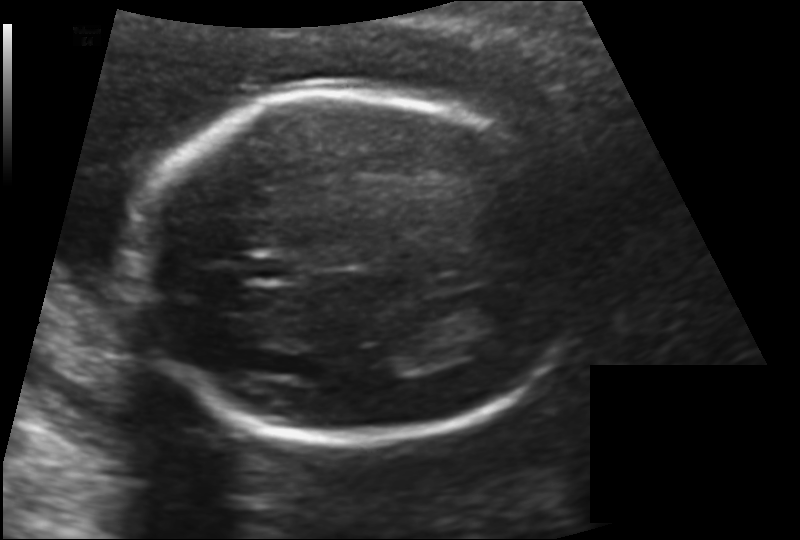
What is the fetal head circumference? Image width is 113.8 mm.

185.1 mm